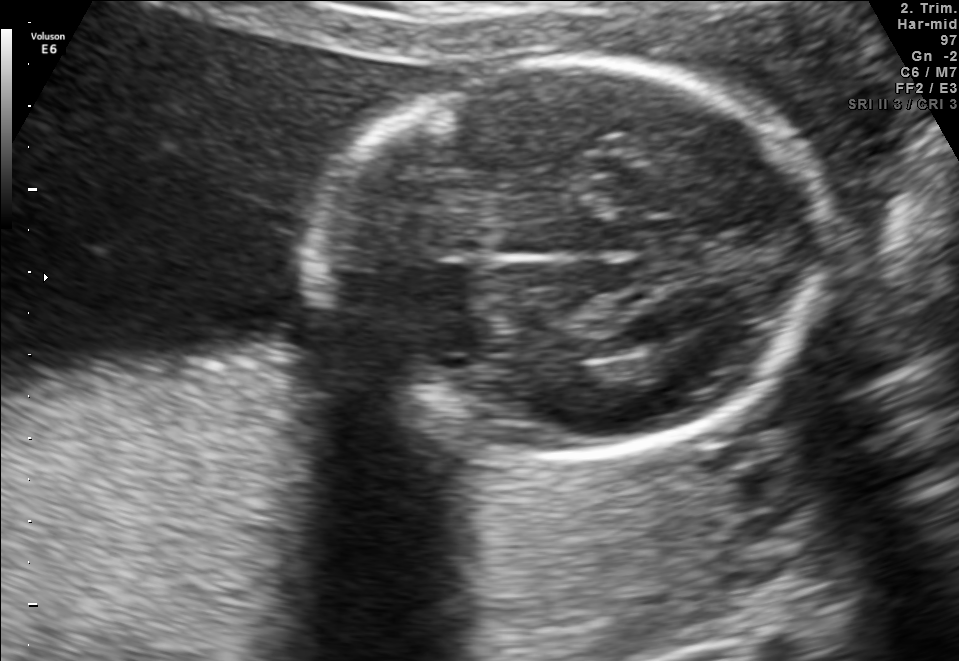
This is a 2D ultrasound frame. Does it show fetal abdomen, fetal brain, fetal femur, fetal thorax, maternal cervix, or other? If it's fetal brain and one of the three standard brain planes (trans-thalamic, trans-cerebellum, trans-ventricular), name which.

Fetal brain (trans-thalamic plane)